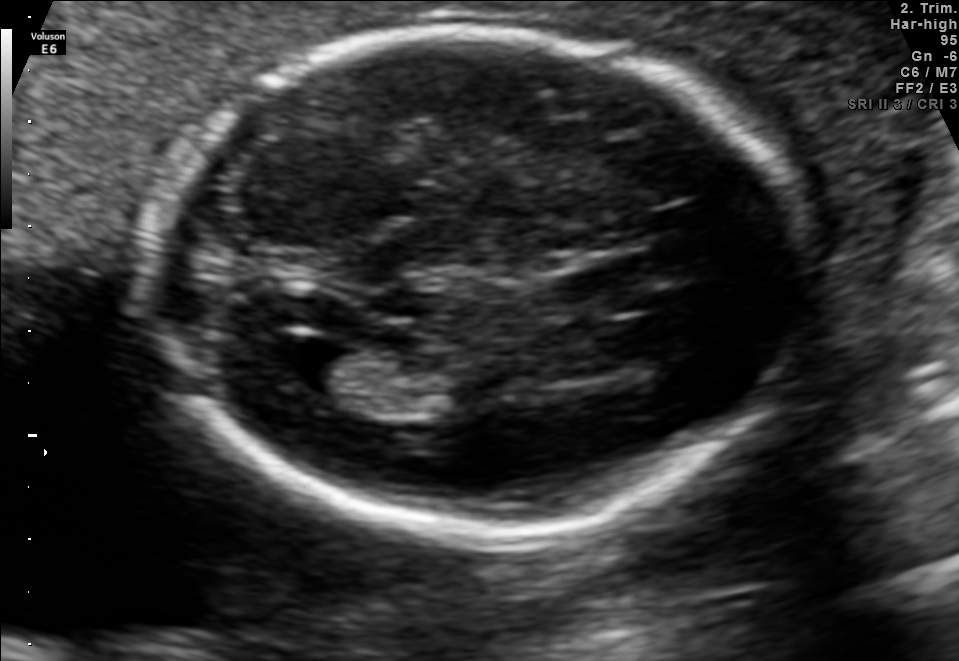
Fetal brain, trans-ventricular plane. Where is the fetal head?

Head bounding box: [146,23,813,542]